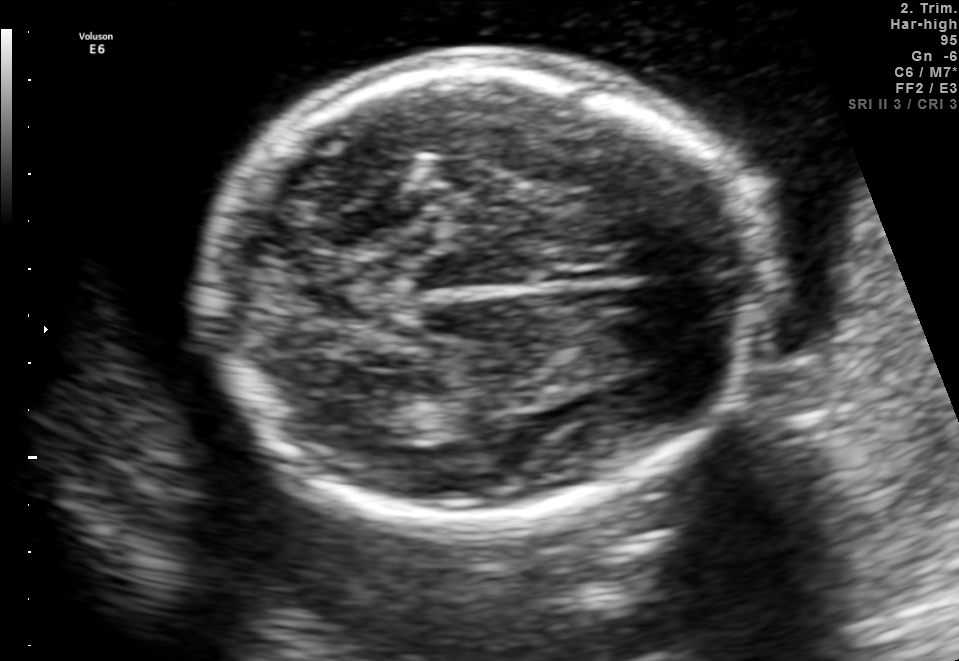
Fetal brain, trans-thalamic plane. Give [x1,y1,x2,y2] bounding boxes for each visible structure among: fetal head, CSP, LV.

Head: [204,59,771,520]